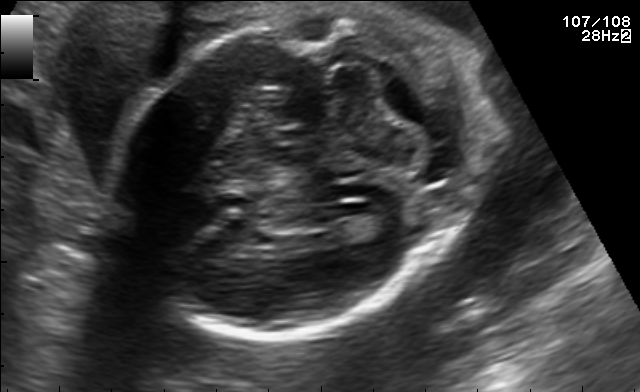
Classify this ultrasound image as one of these — fetal abdomen, fetal brain, fetal femur, fetal thorax, maternal cervix, or other. If it's fetal brain and one of the three standard brain planes (trans-thalamic, trans-cerebellum, trans-ventricular), name which.

Fetal brain (trans-cerebellum plane)